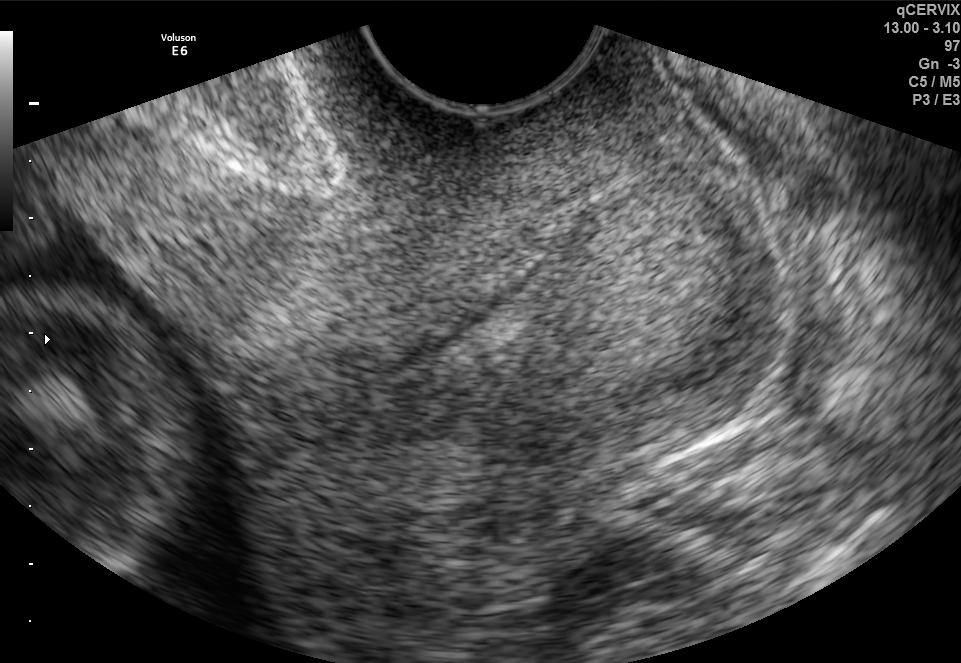
This is a 2D ultrasound frame. Does it show fetal abdomen, fetal brain, fetal femur, fetal thorax, maternal cervix, or other? If it's fetal brain and one of the three standard brain planes (trans-thalamic, trans-cerebellum, trans-ventricular), name which.

Maternal cervix